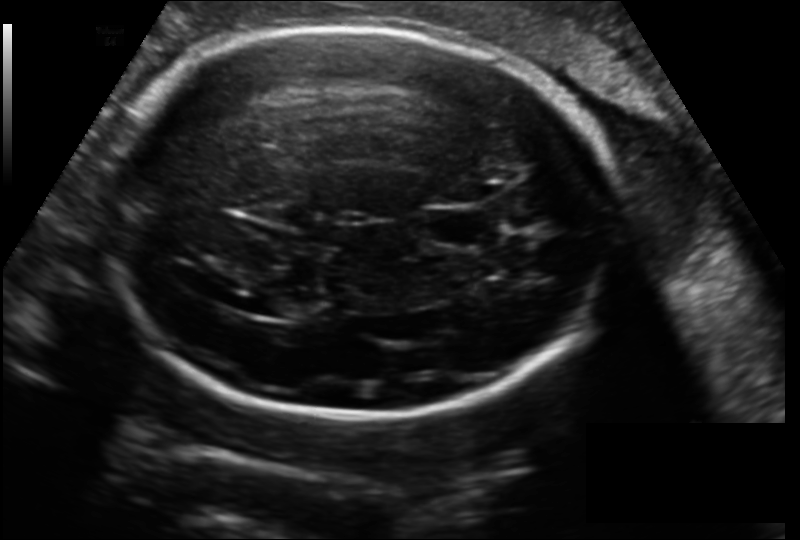
In this fetal head ultrasound, give the bounding box of the lateral ventricle. Image width: 142.1 mm.

[254,293,303,320]